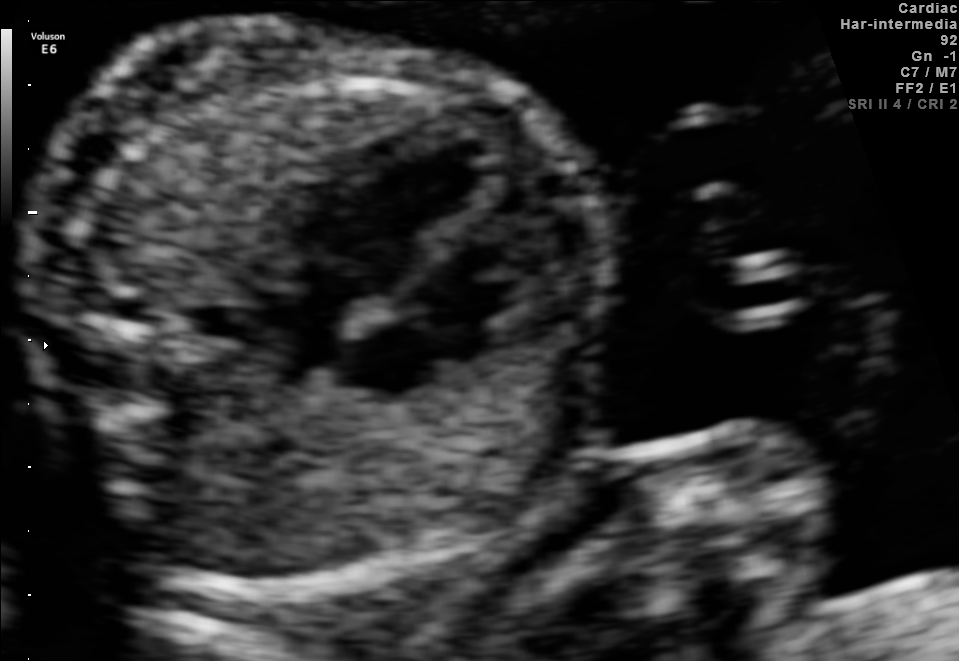
This is a 2D ultrasound frame. Does it show fetal abdomen, fetal brain, fetal femur, fetal thorax, maternal cervix, or other? If it's fetal brain and one of the three standard brain planes (trans-thalamic, trans-cerebellum, trans-ventricular), name which.

Fetal thorax